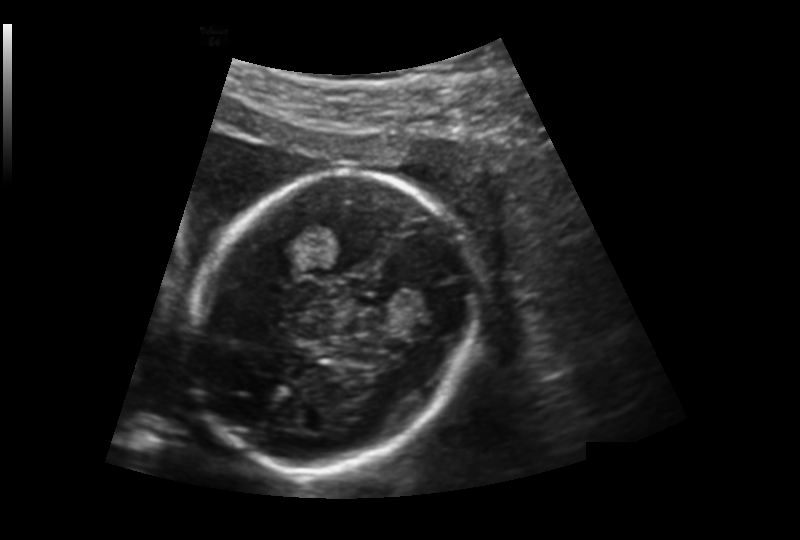
Estimate the fetal head circumference from this 2D ultrasound. Image width: 140.4 mm.

Head circumference: 165.7 mm.